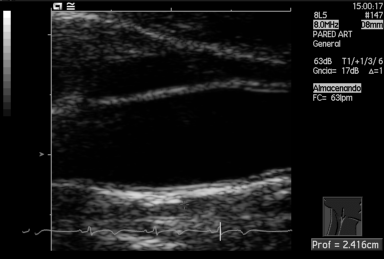
Classify this ultrasound image as one of these — fetal abdomen, fetal brain, fetal femur, fetal thorax, maternal cervix, or other. If it's fetal brain and one of the three standard brain planes (trans-thalamic, trans-cerebellum, trans-ventricular), name which.

Other